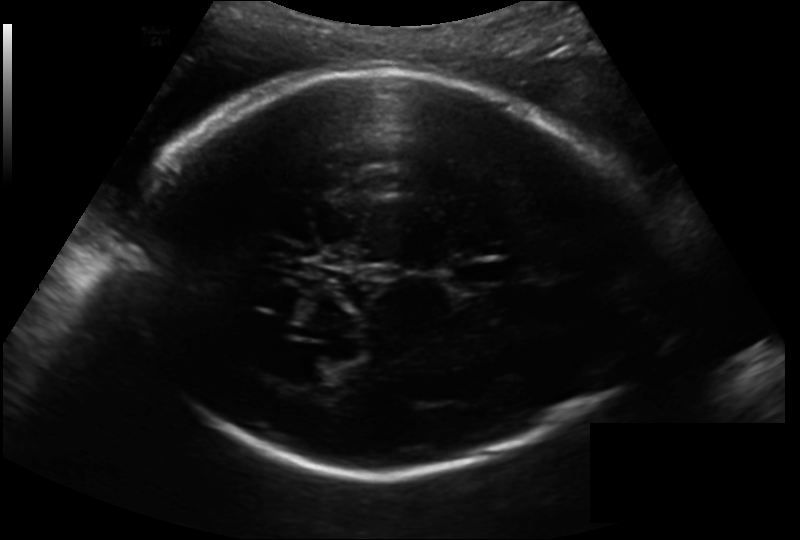
Measure the fetal head circumference shown in this ultrasound image. Image width: 154.5 mm.

Head circumference: 280.6 mm.